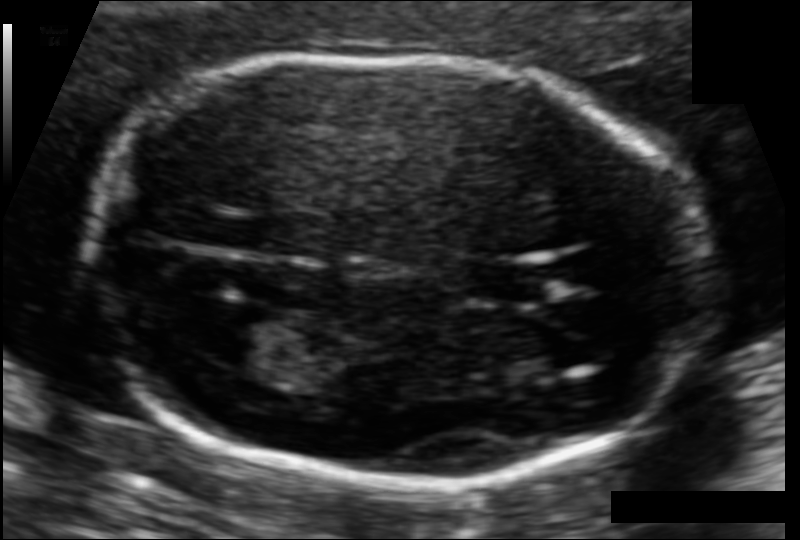
What is the fetal head circumference? Image width is 73.9 mm.

158.5 mm